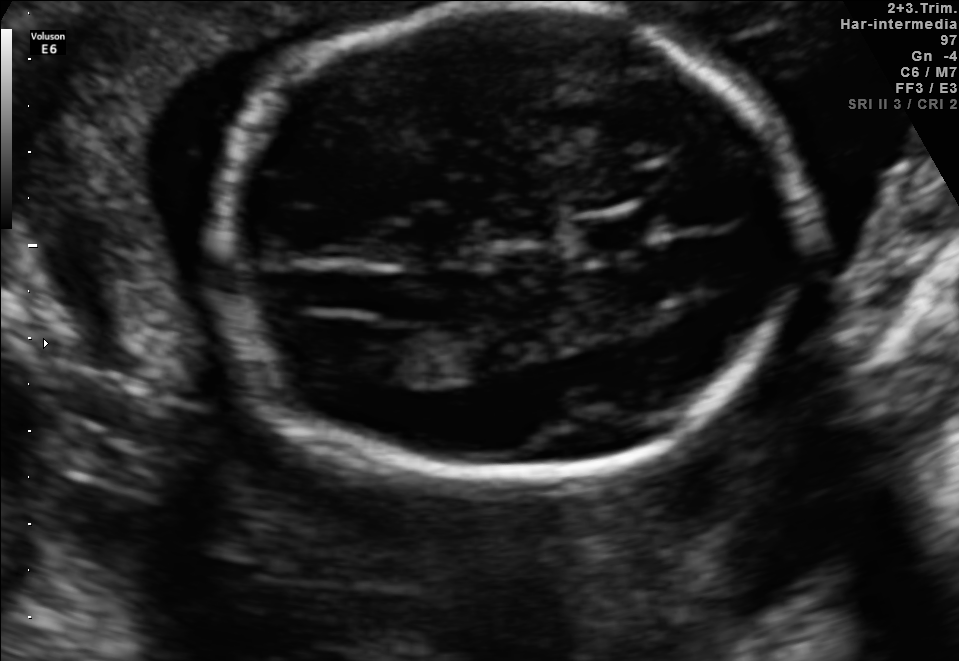
This is a 2D ultrasound frame. Does it show fetal abdomen, fetal brain, fetal femur, fetal thorax, maternal cervix, or other? If it's fetal brain and one of the three standard brain planes (trans-thalamic, trans-cerebellum, trans-ventricular), name which.

Fetal brain (trans-ventricular plane)